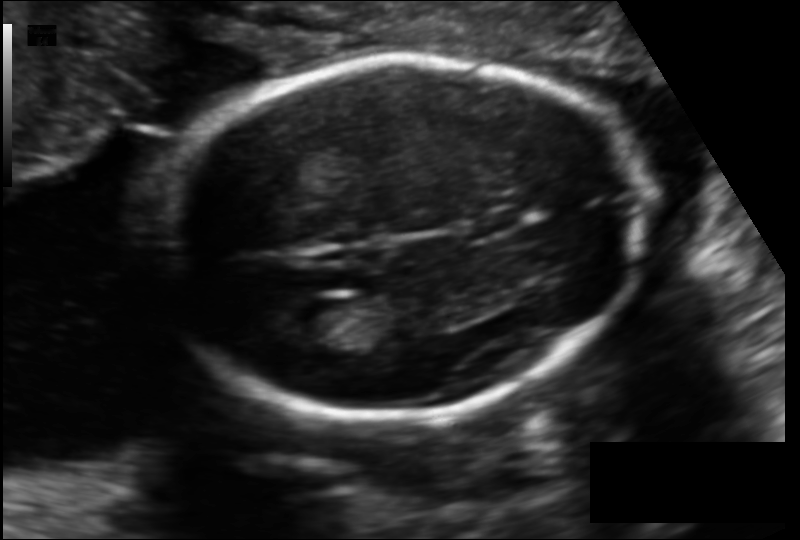
Fetal head ultrasound. Image width: 102.8 mm. Where is the cavum septum pellucidum?

CSP bounding box: [460,201,527,244]